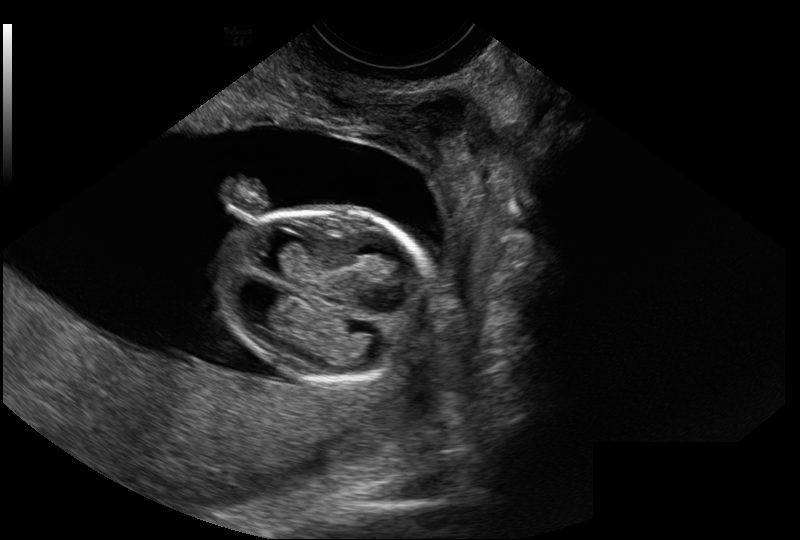
In this fetal head ultrasound, give the bounding box of the fetal head. Image width: 91.6 mm.

[216,210,435,382]